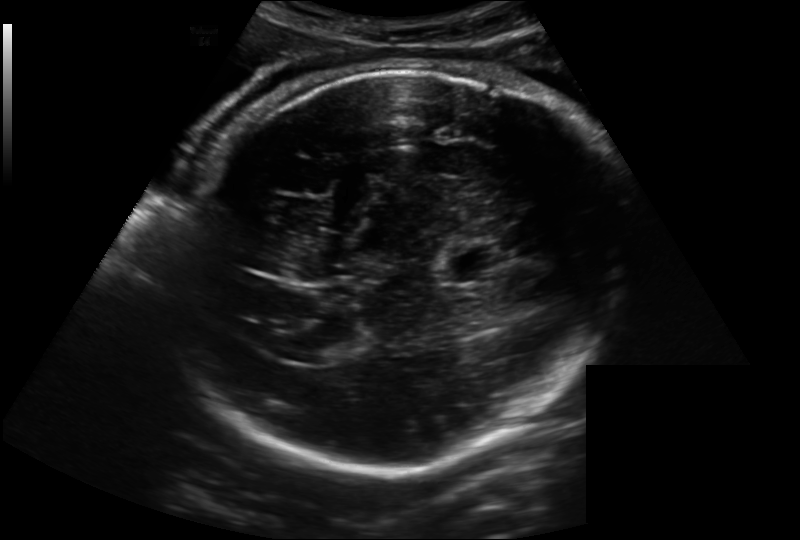
Fetal head ultrasound. Image width: 177.2 mm. Locate the fetal head.

Head: [165,69,626,467]